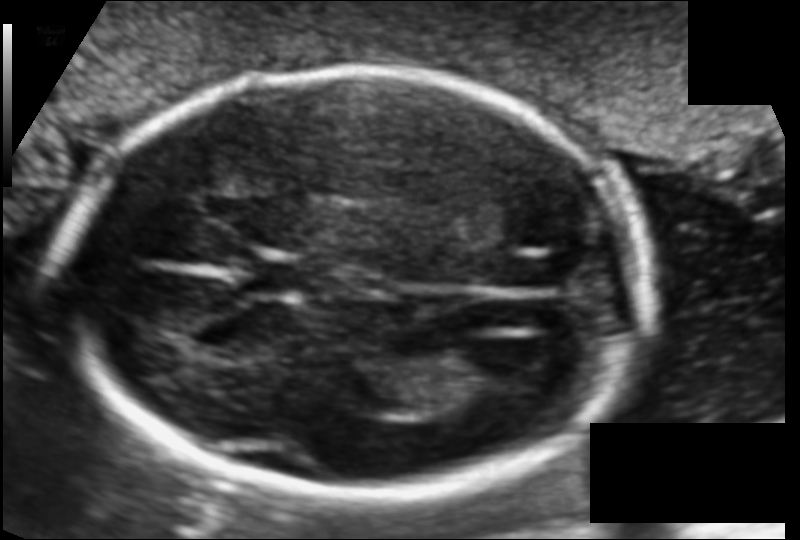
Fetal head ultrasound. Image width: 87.9 mm. Give [x1,y1,x2,y2] bounding boxes for each visible structure among: fetal head, CSP, LV.

Head: [69,69,644,495]
CSP: [243,252,311,302]
Lateral ventricle: [458,340,548,389]